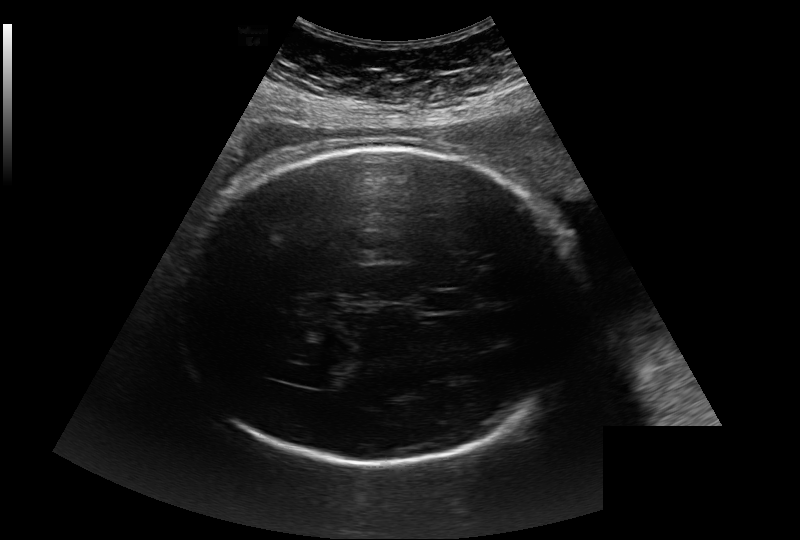
In this fetal head ultrasound, give the bounding box of the lateral ventricle. Image width: 227.4 mm.

[309,370,342,391]